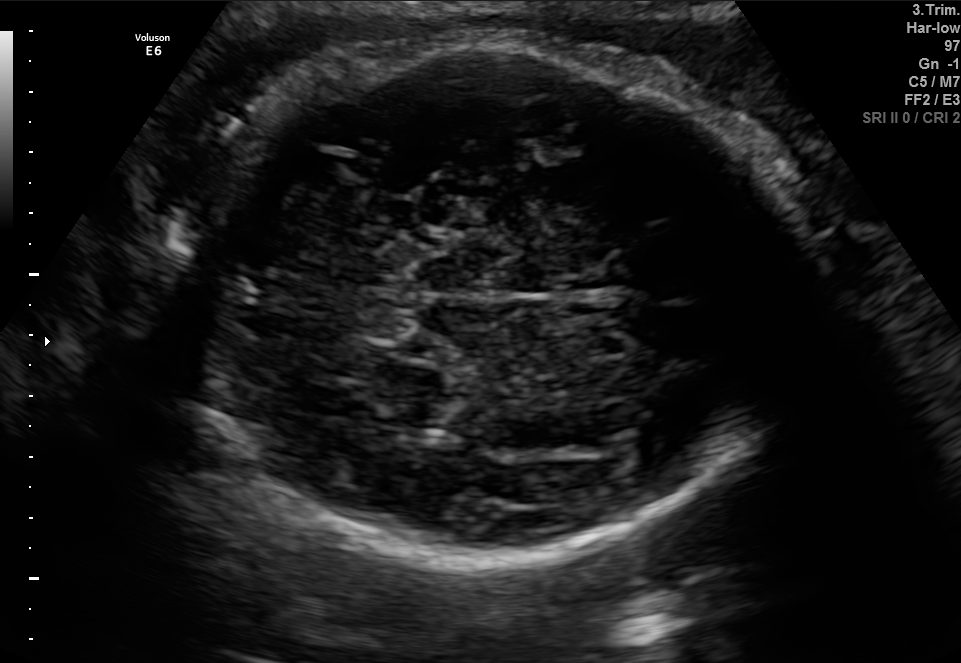
Fetal brain, trans-cerebellum plane. Locate the fetal head.

Head: [175,45,796,564]